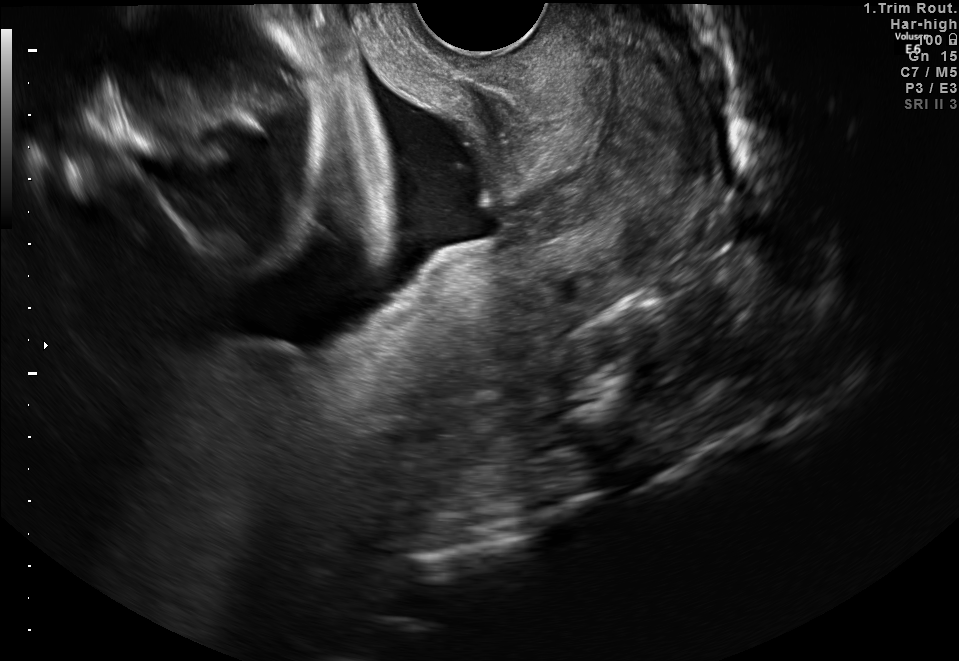
This is a 2D ultrasound frame. Does it show fetal abdomen, fetal brain, fetal femur, fetal thorax, maternal cervix, or other? If it's fetal brain and one of the three standard brain planes (trans-thalamic, trans-cerebellum, trans-ventricular), name which.

Maternal cervix